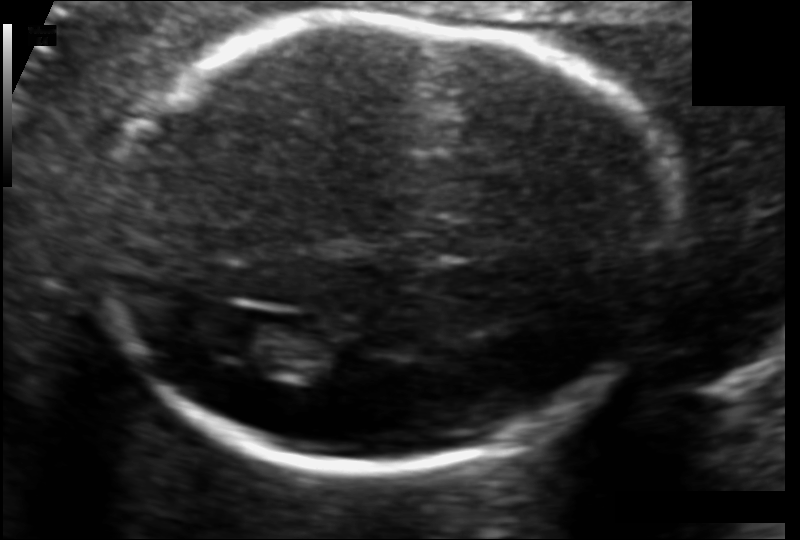
In this fetal head ultrasound, give the bounding box of the lateral ventricle. Image width: 84.9 mm.

[205,314,312,374]